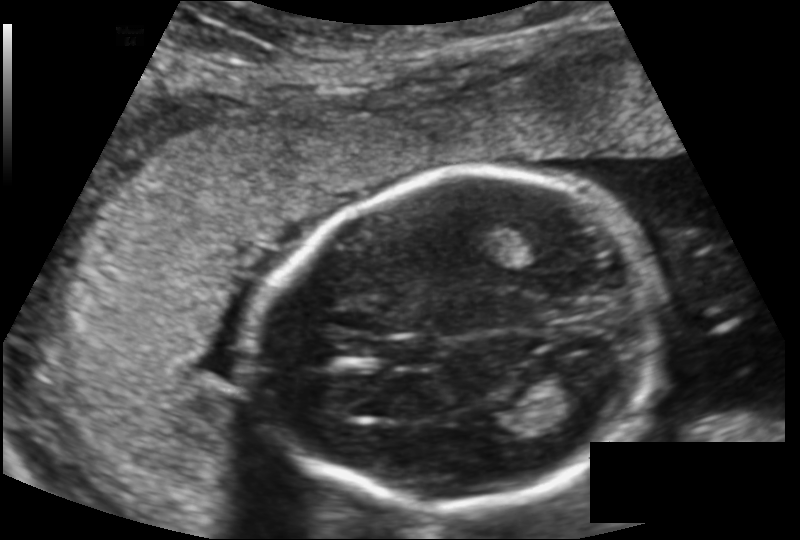
In this fetal head ultrasound, give the bounding box of the lateral ventricle. Image width: 119.2 mm.

[540,349,615,417]